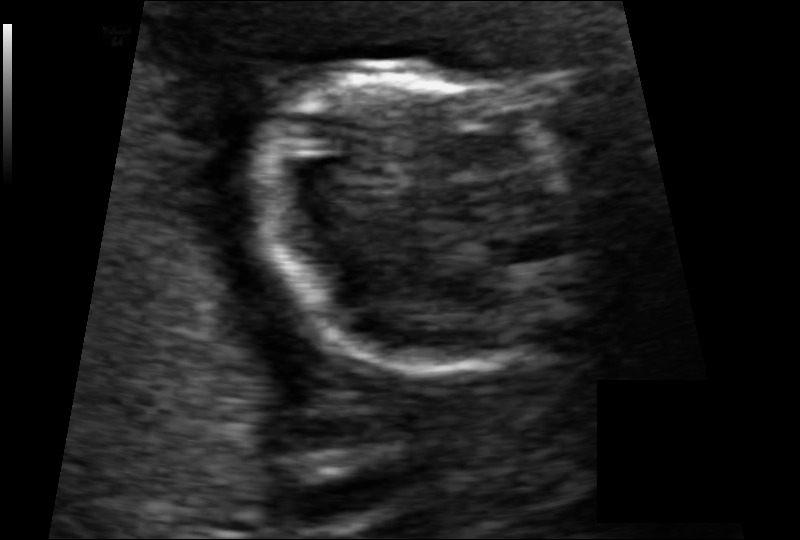
What is the fetal head circumference? Image width is 62.3 mm.

80.7 mm